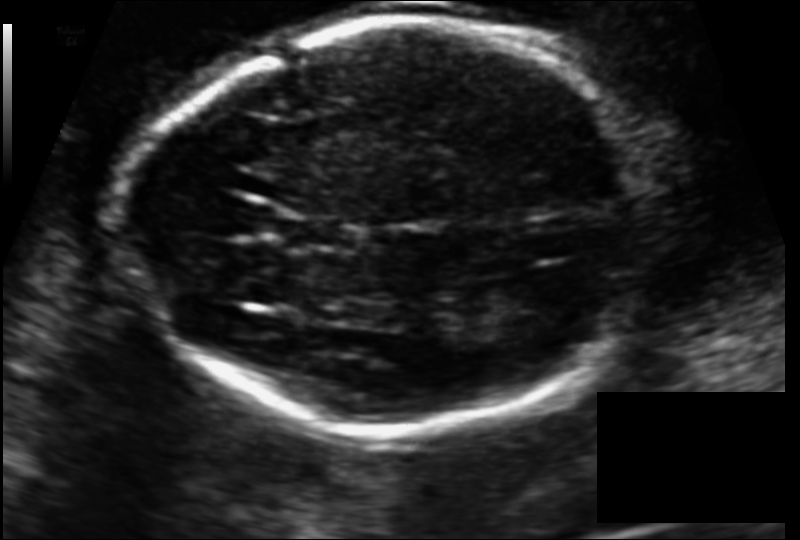
In this fetal head ultrasound, give the bounding box of the cavum septum pellucidum. Image width: 98.9 mm.

[283,218,355,248]